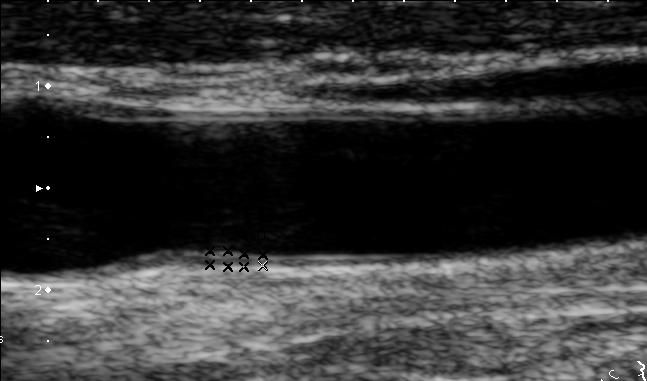
Which standard ultrasound plane is shown: fetal abdomen, fetal brain, fetal femur, fetal thorax, maternal cervix, or other? If it's fetal brain and one of the three standard brain planes (trans-thalamic, trans-cerebellum, trans-ventricular), name which.

Other